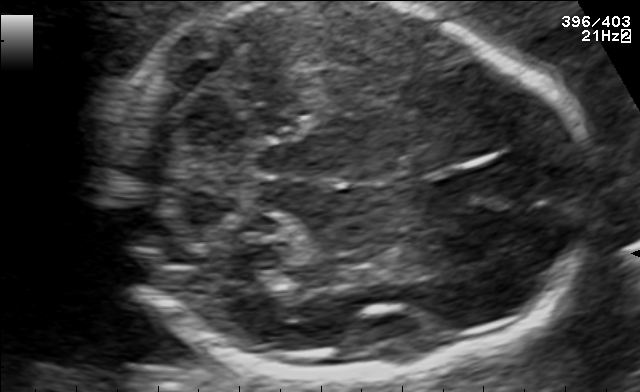
Fetal brain, trans-cerebellum plane. Where is the fetal head?

Head bounding box: [101,2,590,378]